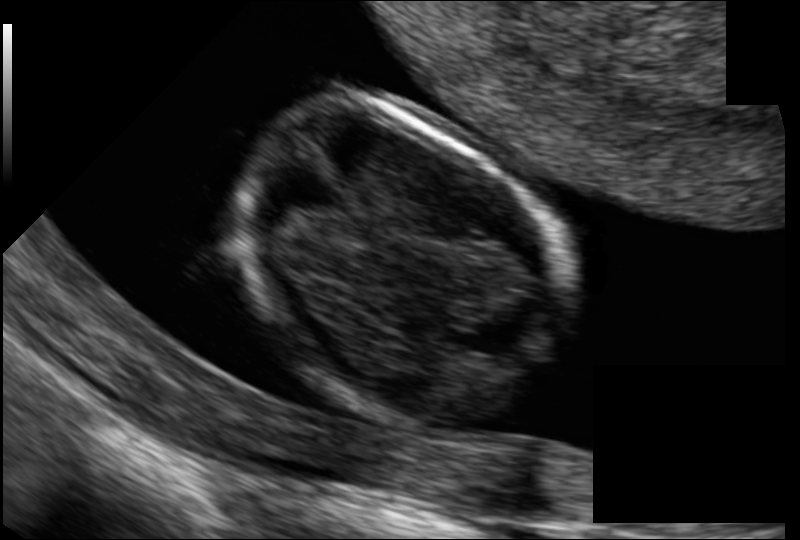
In this fetal head ultrasound, give bounding boxes for the head outline, cavum septum pellucidum (CSP), and lateral ventricle (LV), where visible. Image width: 55.2 mm.

Head: [228,109,561,417]